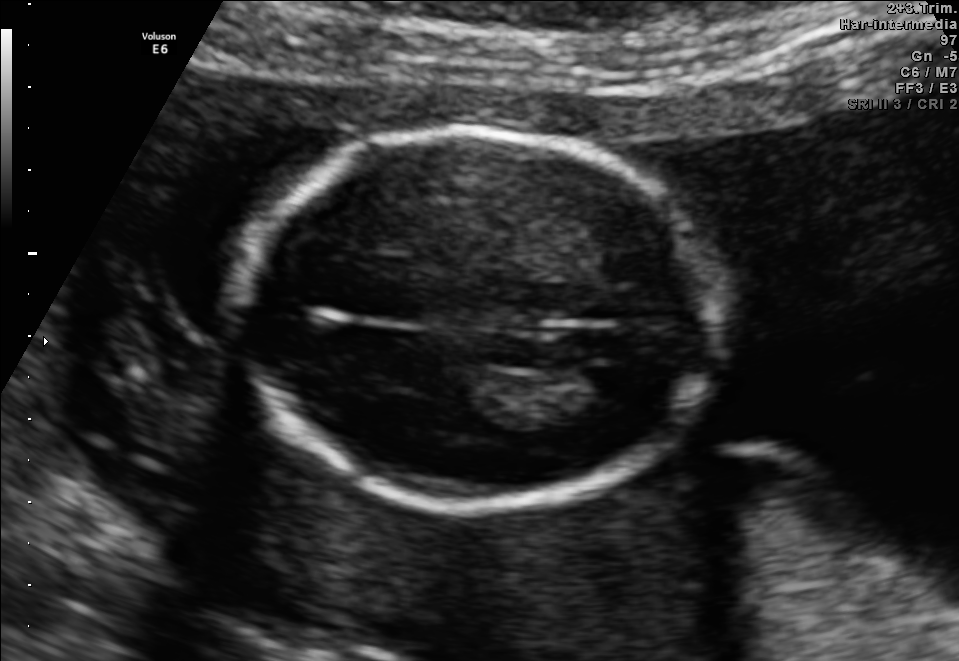
Fetal brain, trans-ventricular plane. Locate the lateral ventricle.

Lateral ventricle: [579,363,636,402]